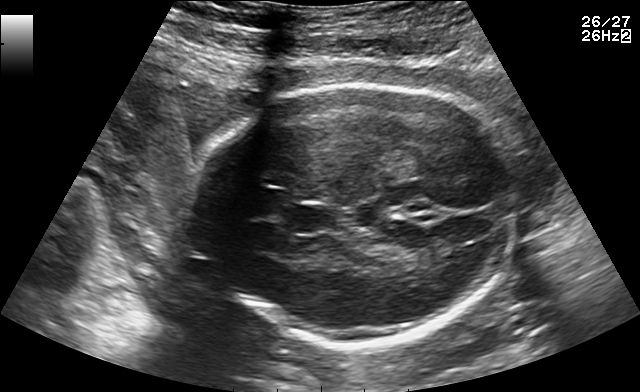
Which standard ultrasound plane is shown: fetal abdomen, fetal brain, fetal femur, fetal thorax, maternal cervix, or other? If it's fetal brain and one of the three standard brain planes (trans-thalamic, trans-cerebellum, trans-ventricular), name which.

Fetal brain (trans-thalamic plane)